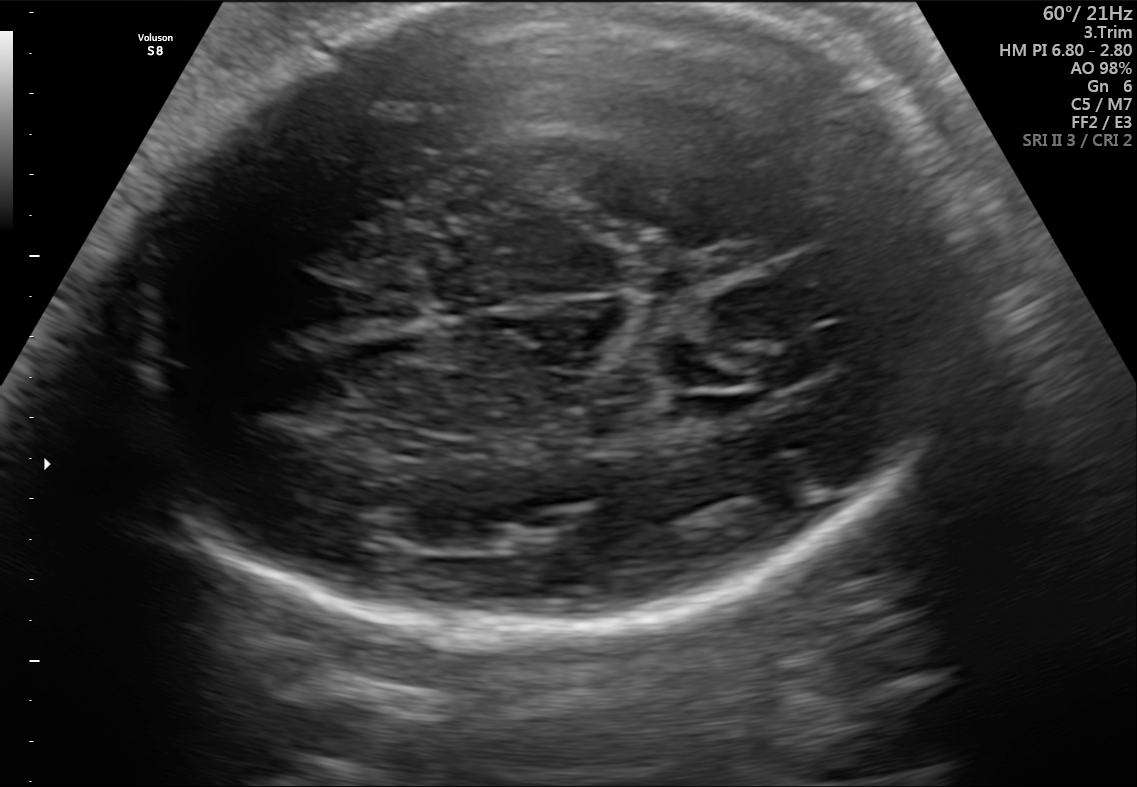
Fetal brain, trans-ventricular plane. Where is the fetal head?

Head bounding box: [98,4,986,638]